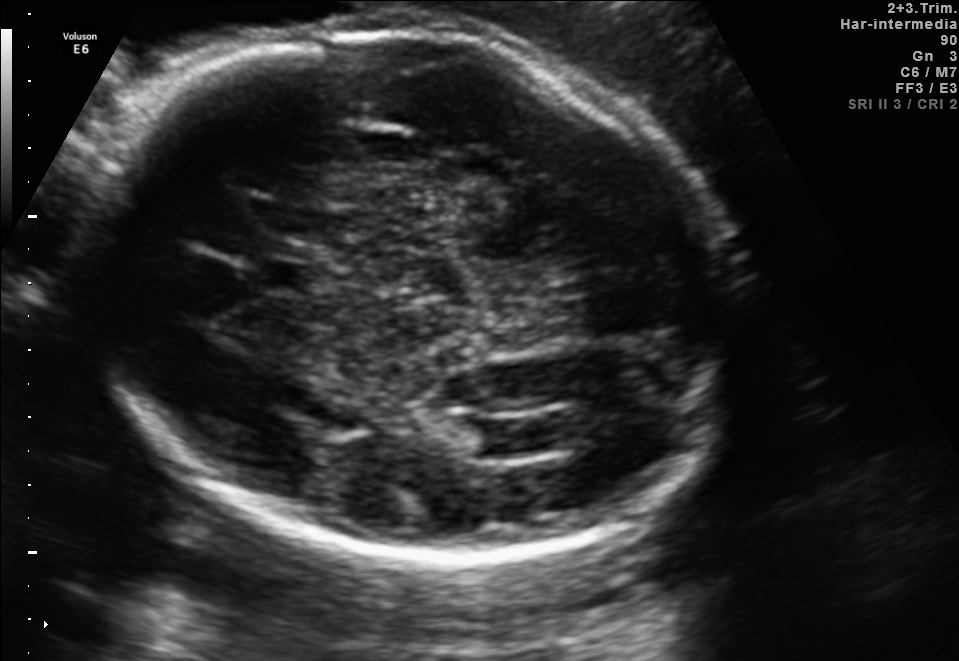
In this fetal brain, trans-ventricular plane, give the bounding box of the lateral ventricle.

[470,410,566,458]